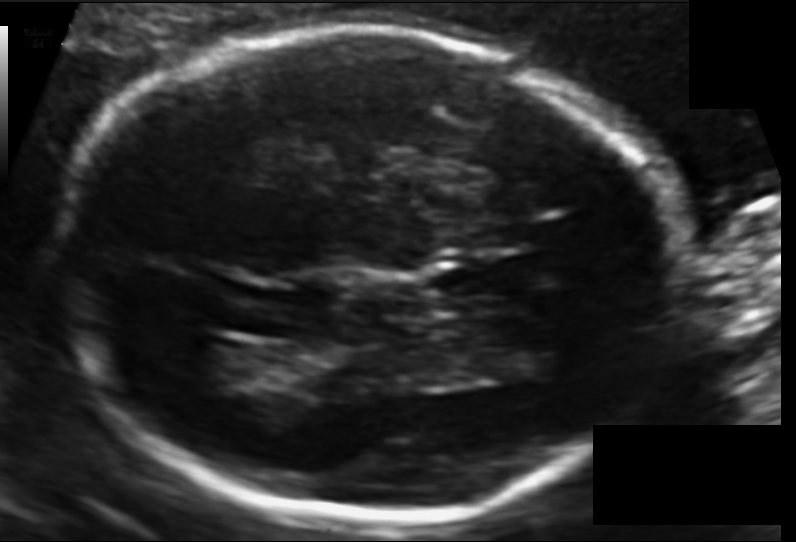
In this fetal head ultrasound, give the bounding box of the fetal head. Image width: 95.4 mm.

[52,27,684,517]